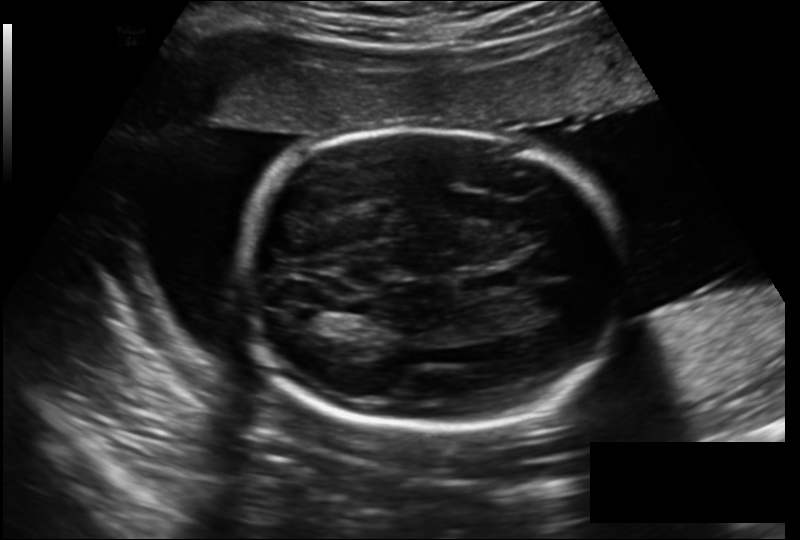
Estimate the fetal head circumference from this 2D ultrasound.

Head circumference: 228.2 mm (image width 164.7 mm).